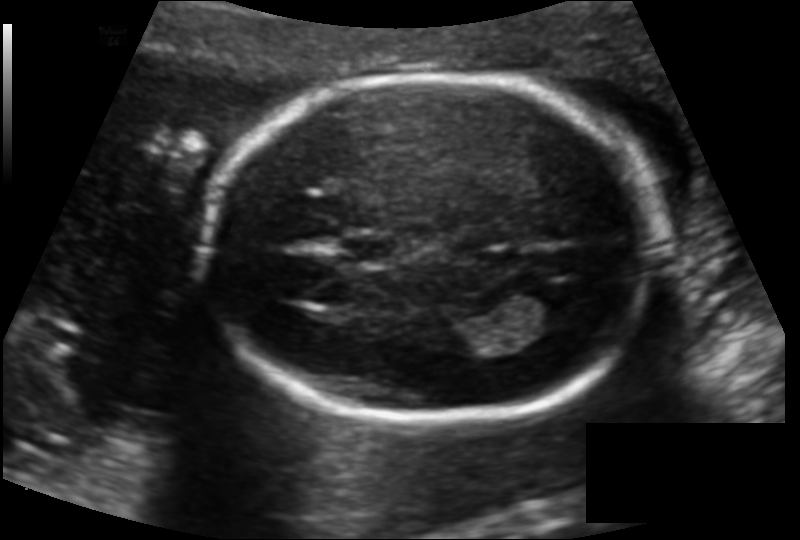
In this fetal head ultrasound, give the bounding box of the fetal head. Image width: 104.1 mm.

[205,76,653,420]